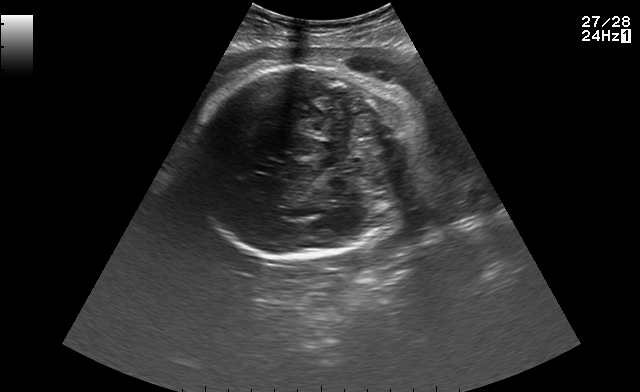
In this fetal brain, trans-cerebellum plane, give bounding boxes for the head outline, cavum septum pellucidum (CSP), and lateral ventricle (LV), where visible.

Head: [192,63,411,259]